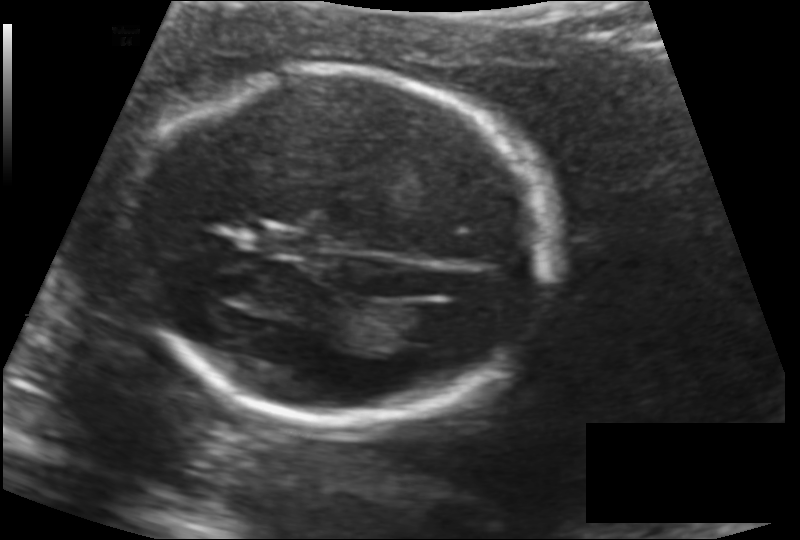
In this fetal head ultrasound, give the bounding box of the cavum septum pellucidum. Image width: 105.6 mm.

[265,231,310,256]